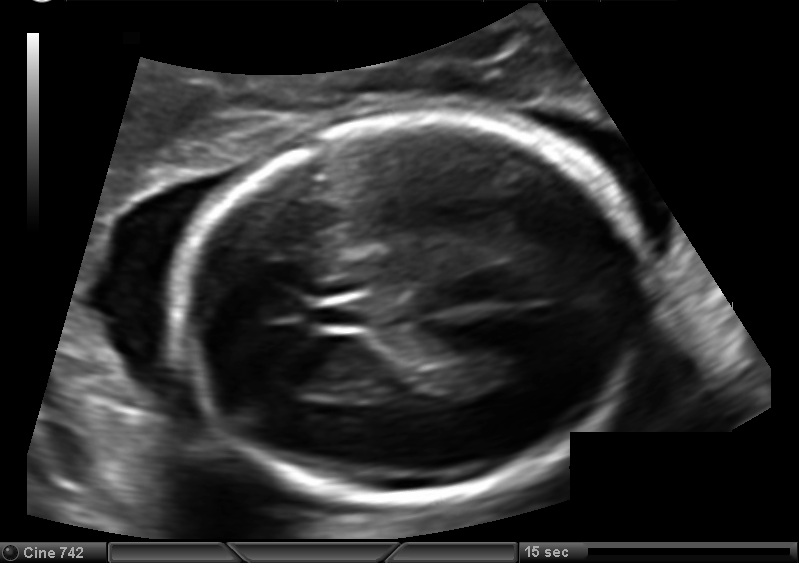
Estimate the fetal head circumference from this 2D ultrasound. Image width: 101.4 mm.

Head circumference: 178.4 mm.